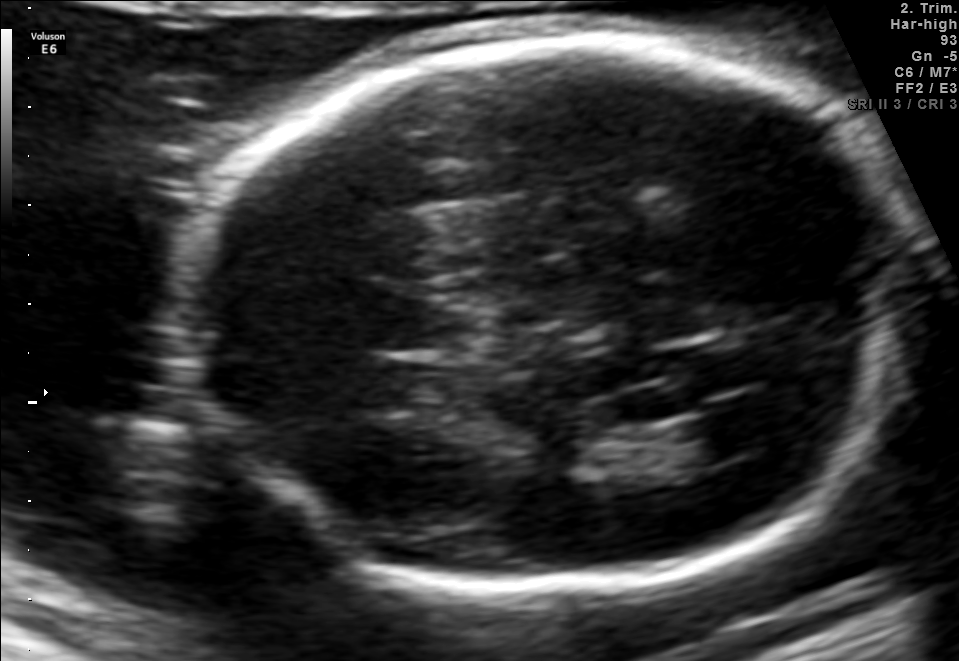
This is a 2D ultrasound frame. Does it show fetal abdomen, fetal brain, fetal femur, fetal thorax, maternal cervix, or other? If it's fetal brain and one of the three standard brain planes (trans-thalamic, trans-cerebellum, trans-ventricular), name which.

Fetal brain (trans-ventricular plane)